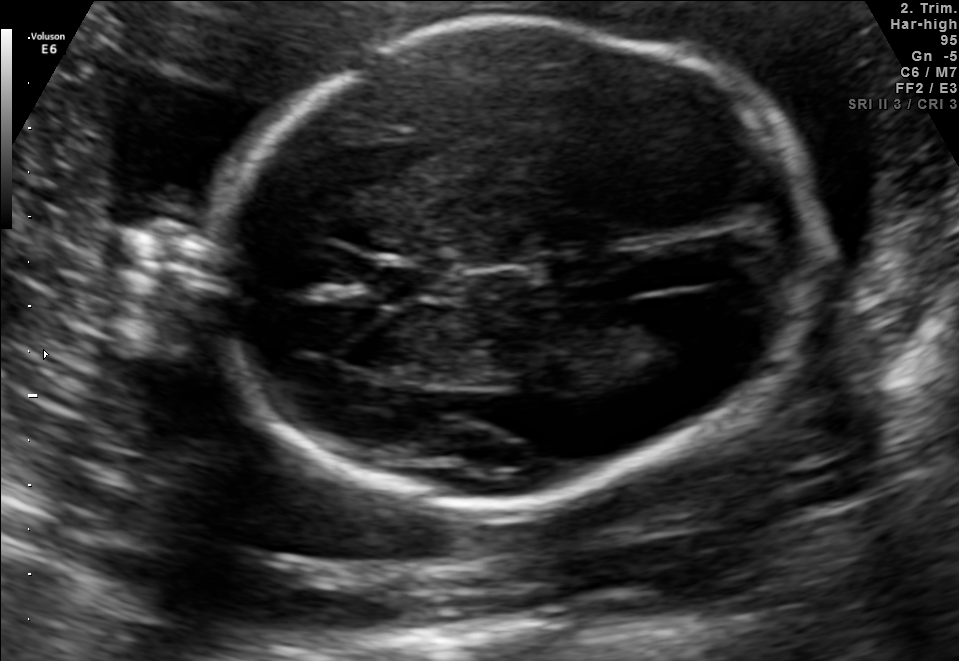
Fetal brain, trans-ventricular plane. Where is the fetal head?

Head bounding box: [197,8,826,521]